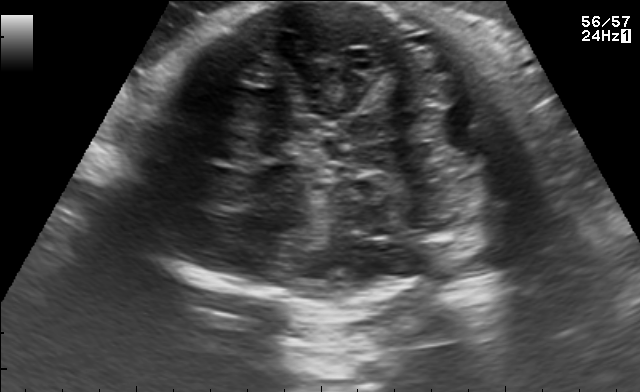
This is a 2D ultrasound frame. Does it show fetal abdomen, fetal brain, fetal femur, fetal thorax, maternal cervix, or other? If it's fetal brain and one of the three standard brain planes (trans-thalamic, trans-cerebellum, trans-ventricular), name which.

Fetal brain (trans-cerebellum plane)